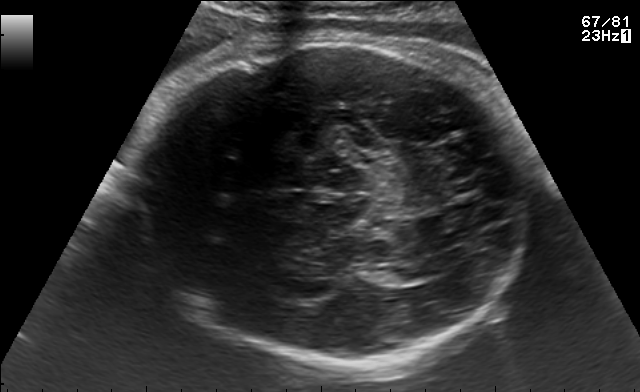
Fetal brain, trans-thalamic plane. Locate the lateral ventricle.

Lateral ventricle: [368,264,425,286]